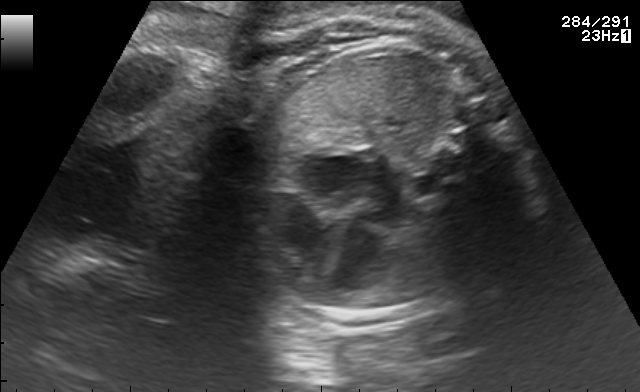
Which standard ultrasound plane is shown: fetal abdomen, fetal brain, fetal femur, fetal thorax, maternal cervix, or other? If it's fetal brain and one of the three standard brain planes (trans-thalamic, trans-cerebellum, trans-ventricular), name which.

Fetal thorax